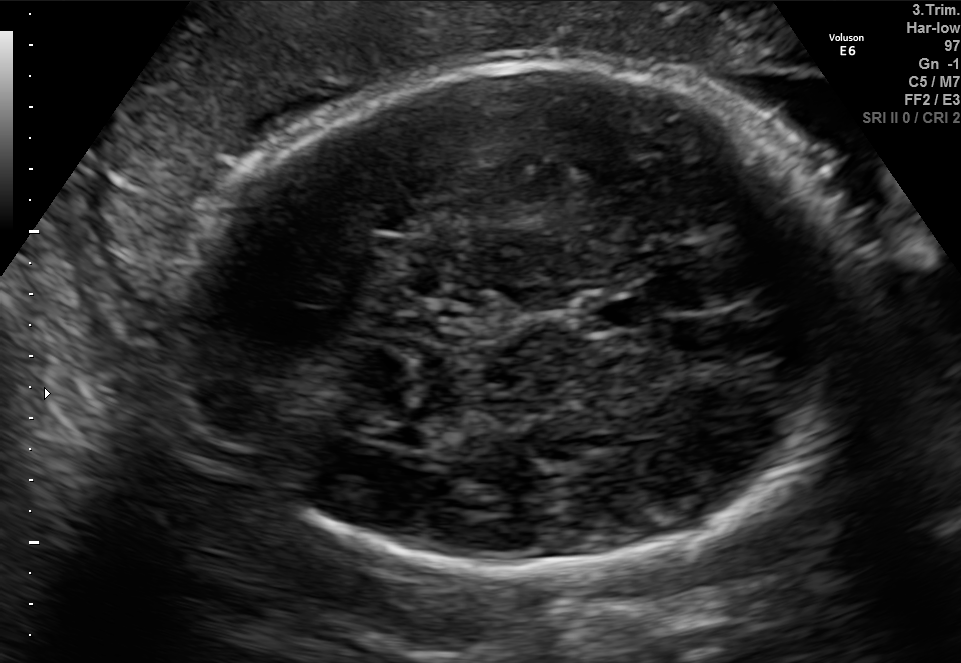
Fetal brain, trans-thalamic plane. Locate the fetal head and, if visible, the cavum septum pellucidum (CSP) and lateral ventricle (LV). Give bounding boxes as [x1,y1,x2,y2].

Head: [191,57,862,574]
CSP: [580,291,645,331]
Lateral ventricle: [344,407,432,450]